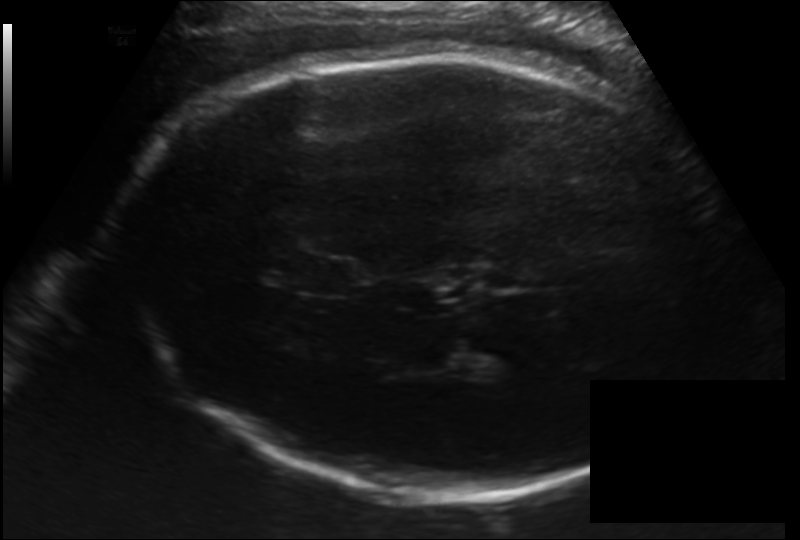
Estimate the fetal head circumference from this 2D ultrasound. Image width: 153.4 mm.

Head circumference: 328.6 mm.